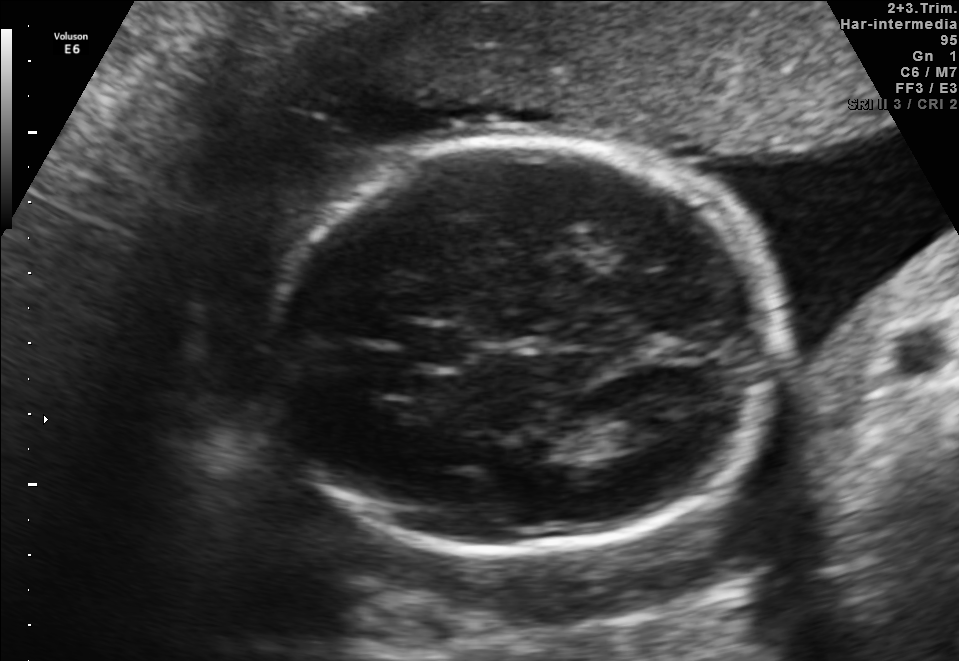
Fetal brain, trans-thalamic plane. Locate the fetal head.

Head: [260,141,783,552]